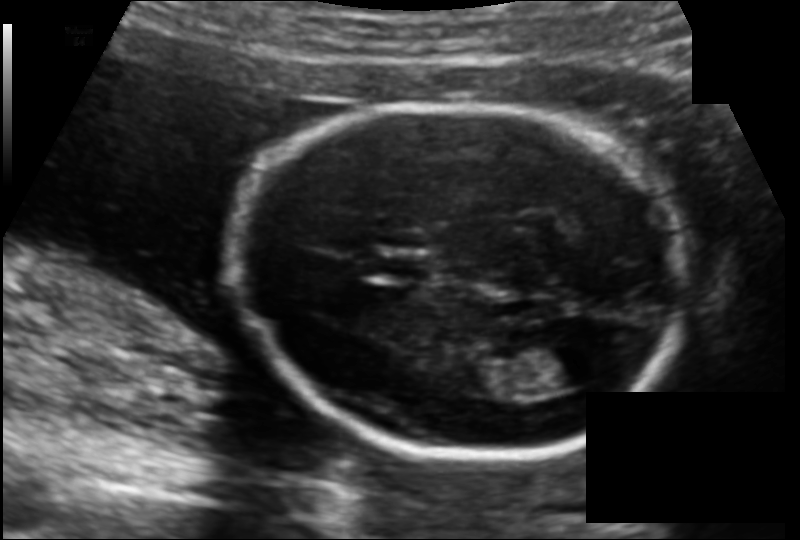
Measure the fetal head circumference shown in this ultrasound image. Image width: 100.4 mm.

Head circumference: 165.0 mm.